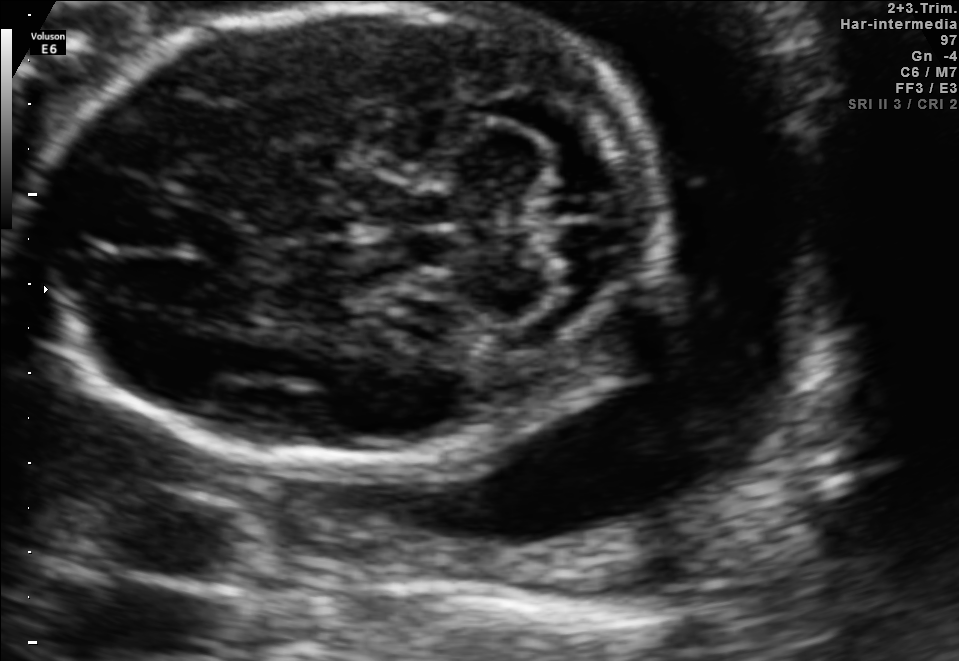
In this fetal brain, trans-cerebellum plane, give bounding boxes for the head outline, cavum septum pellucidum (CSP), and lateral ventricle (LV), where visible.

Head: [39,3,664,472]
CSP: [167,199,252,270]